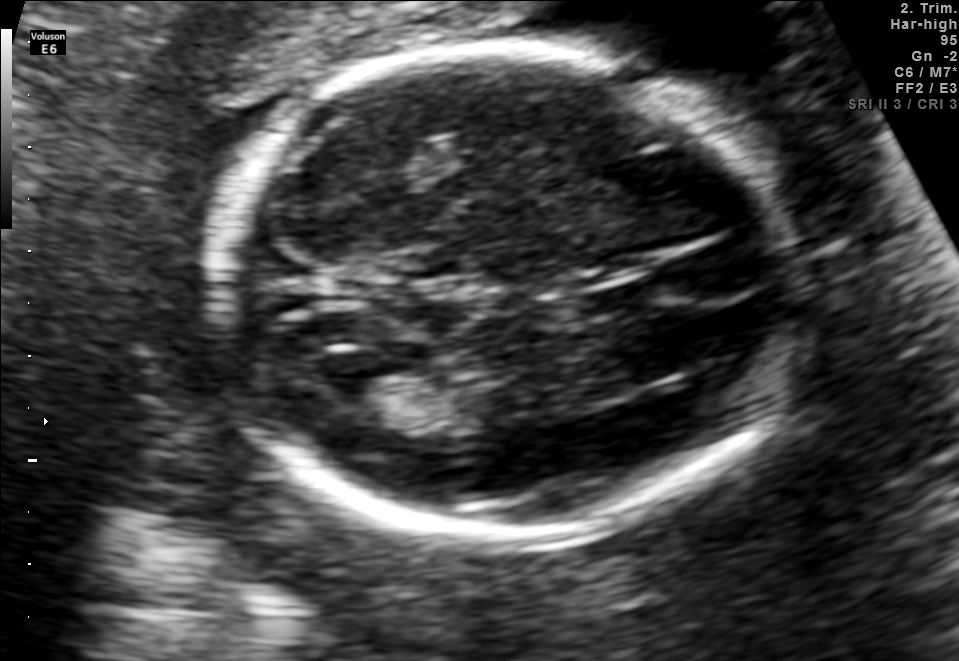
Fetal brain, trans-ventricular plane. Locate the lateral ventricle.

Lateral ventricle: [301,333,393,412]